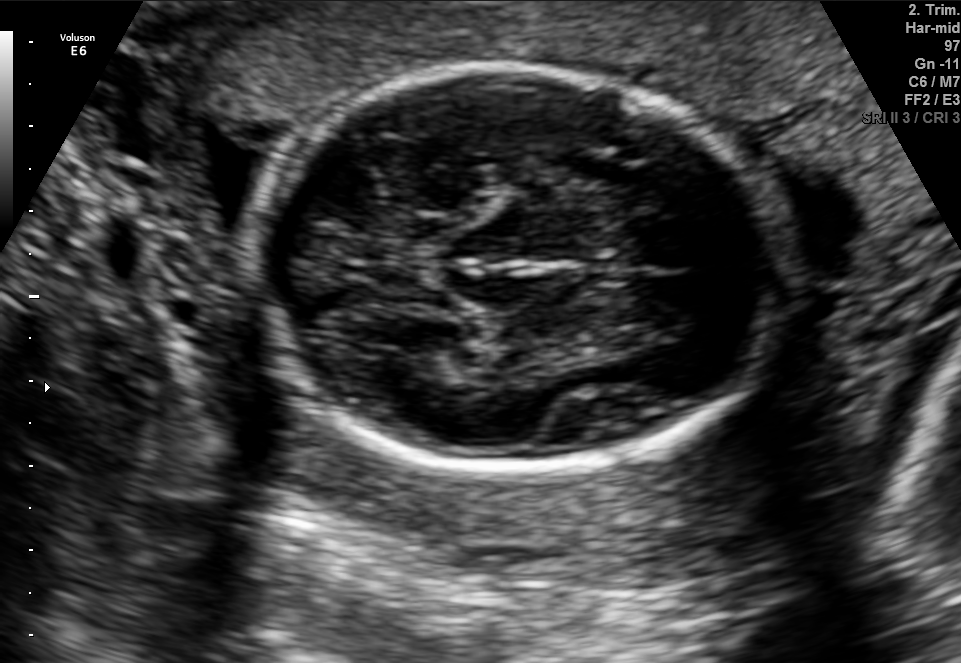
Fetal brain, trans-thalamic plane. Where is the fetal head?

Head bounding box: [254,68,776,468]